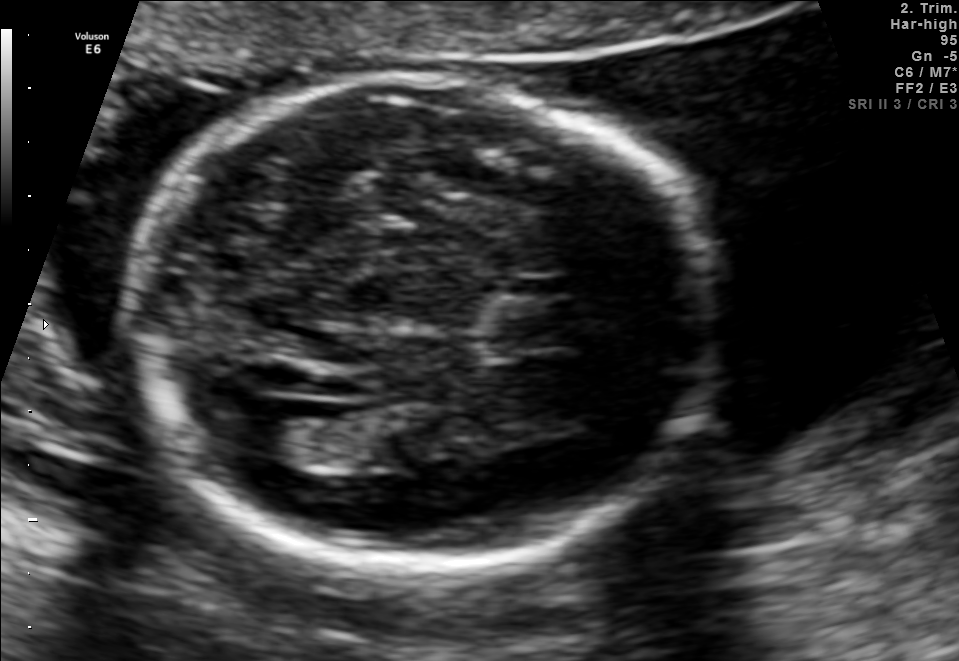
Fetal brain, trans-ventricular plane. Where is the lateral ventricle?

Lateral ventricle bounding box: [226,393,330,467]